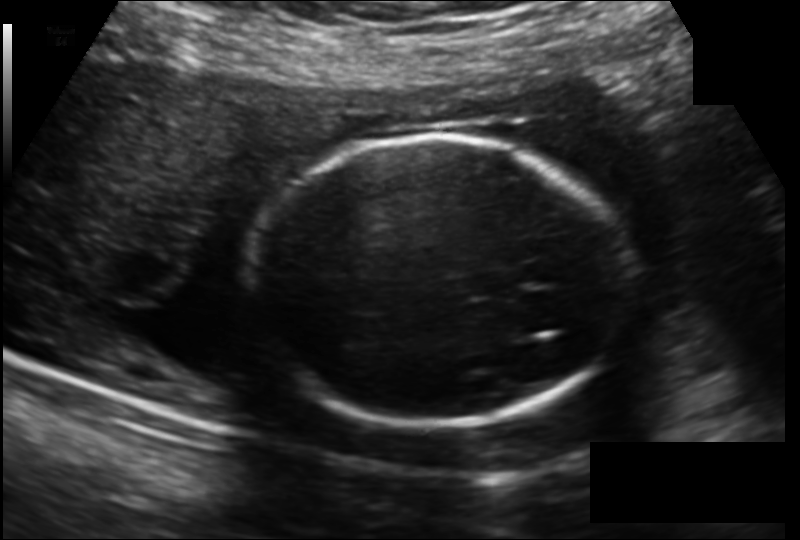
Estimate the fetal head circumference from this 2D ultrasound. Image width: 132.5 mm.

Head circumference: 183.1 mm.